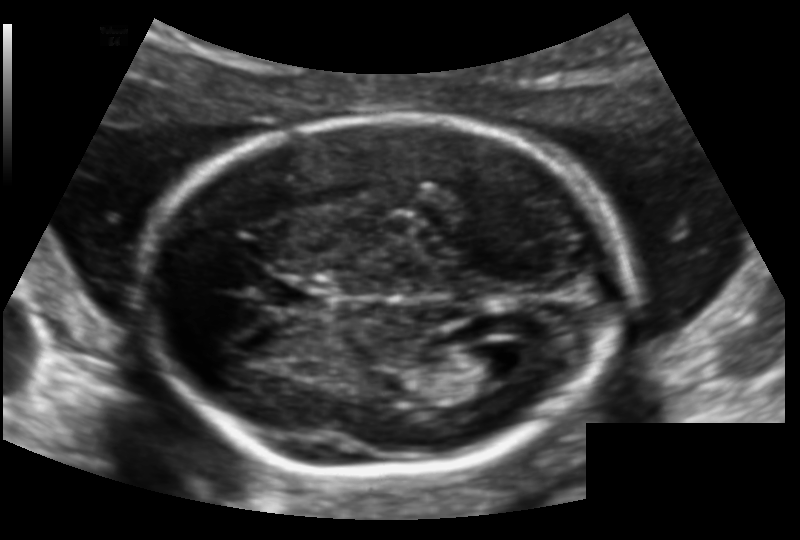
Fetal head ultrasound. Image width: 102.0 mm. Where is the cavum septum pellucidum?

CSP bounding box: [266,276,325,313]